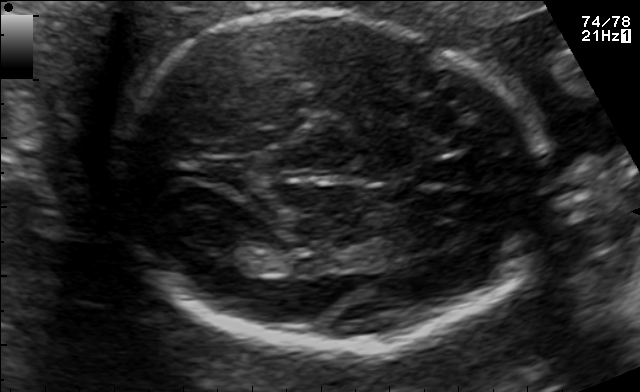
Classify this ultrasound image as one of these — fetal abdomen, fetal brain, fetal femur, fetal thorax, maternal cervix, or other. If it's fetal brain and one of the three standard brain planes (trans-thalamic, trans-cerebellum, trans-ventricular), name which.

Fetal brain (trans-thalamic plane)